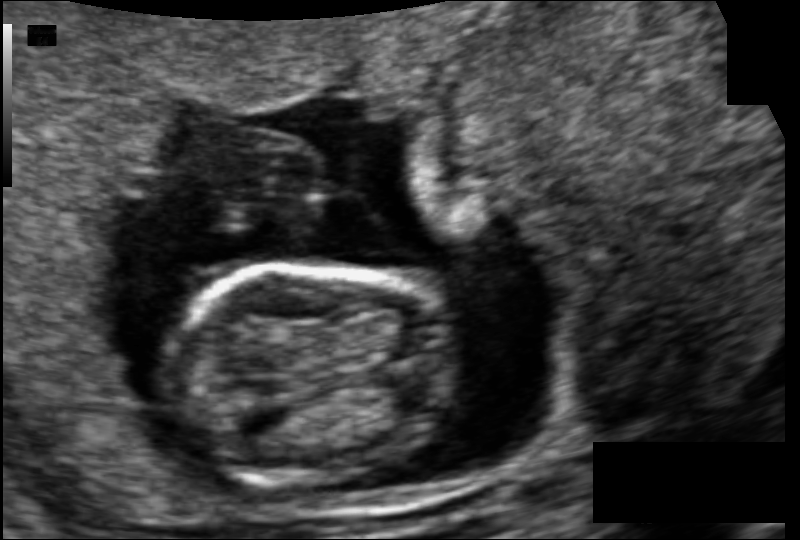
Fetal head ultrasound. Image width: 70.0 mm. Where is the fetal head?

Head bounding box: [166,262,457,485]